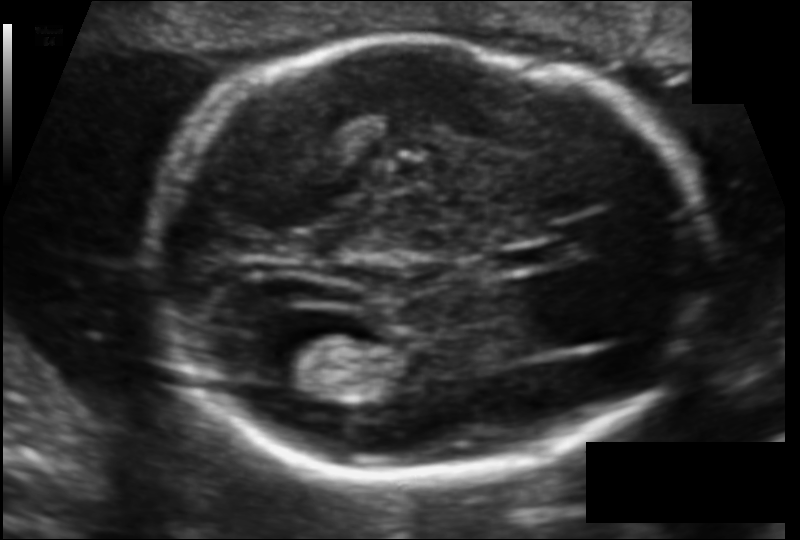
In this fetal head ultrasound, give the bounding box of the cavum septum pellucidum. Image width: 84.9 mm.

[496,233,569,277]